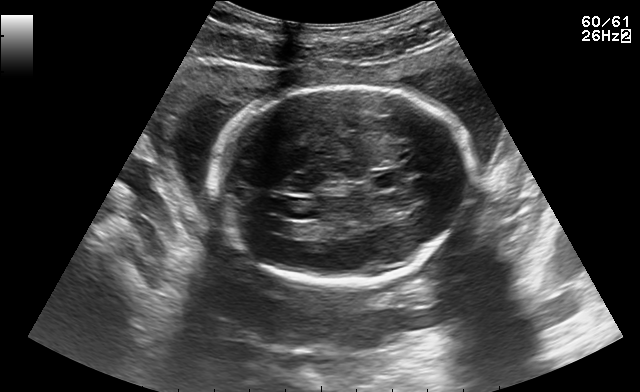
In this fetal brain, trans-ventricular plane, give the bounding box of the lateral ventricle.

[263,217,290,234]